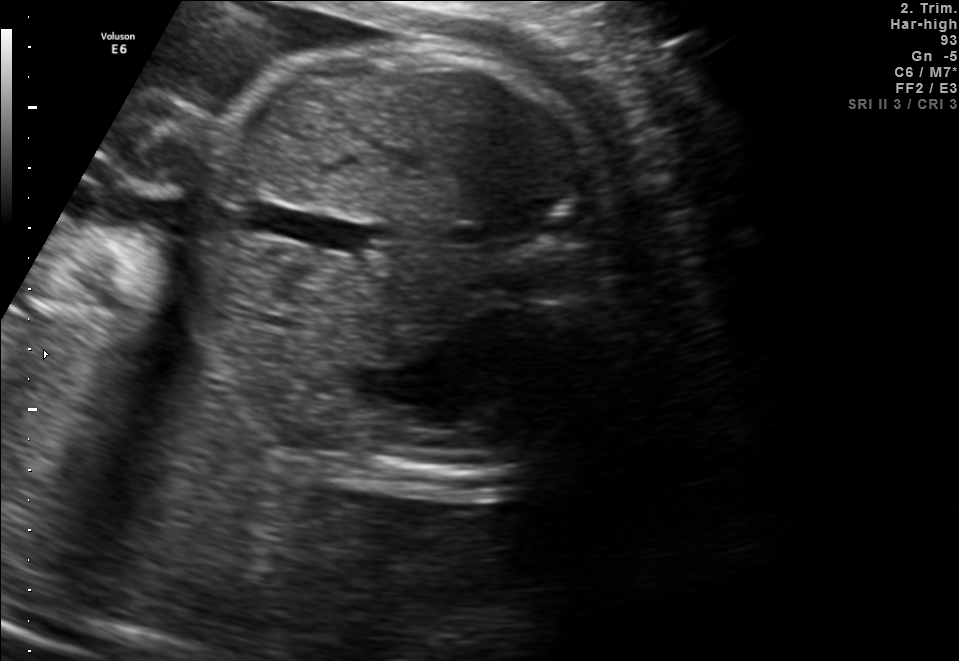
Identify the standard plane in this ultrasound image: fetal abdomen, fetal brain, fetal femur, fetal thorax, maternal cervix, or other. If it's fetal brain and one of the three standard brain planes (trans-thalamic, trans-cerebellum, trans-ventricular), name which.

Fetal abdomen